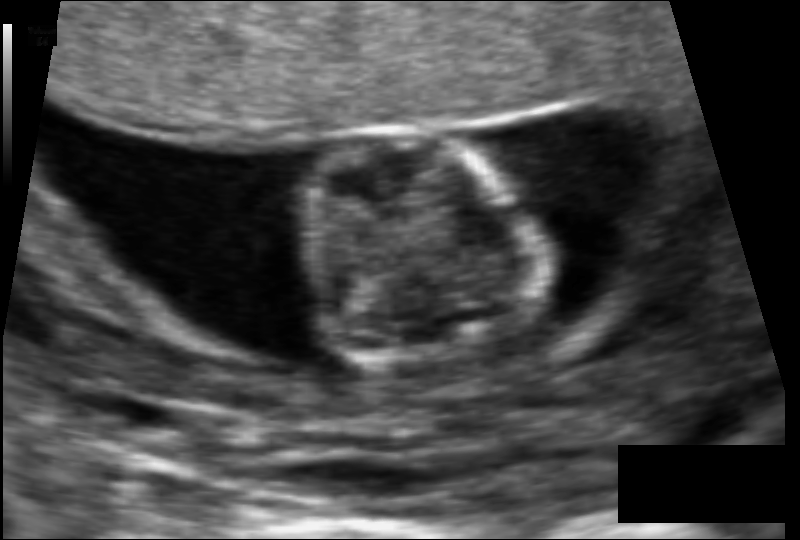
Estimate the fetal head circumference from this 2D ultrasound.

Head circumference: 63.3 mm (image width 63.1 mm).